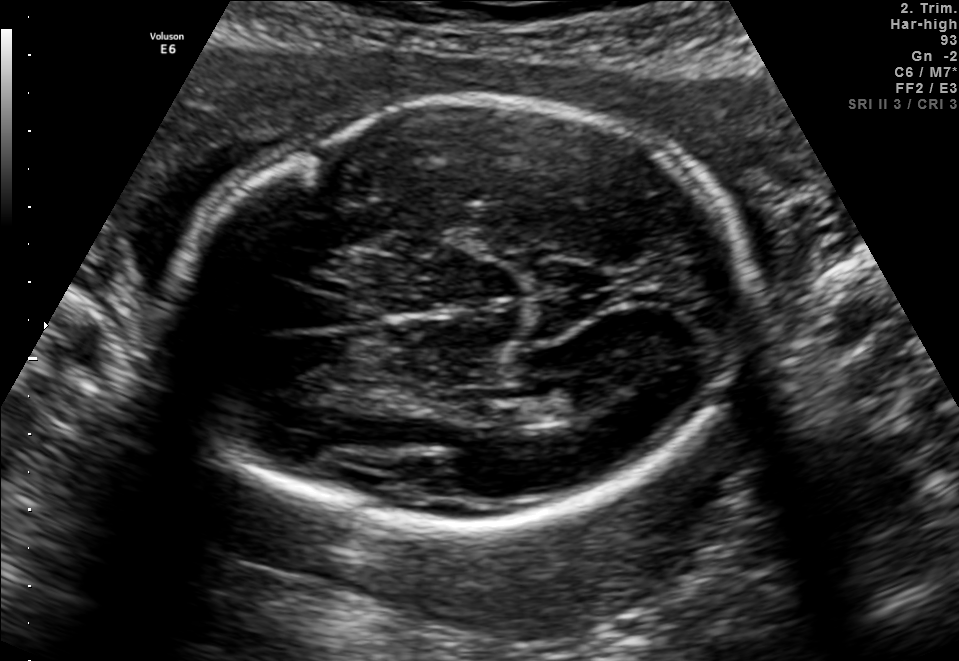
In this fetal brain, trans-thalamic plane, give bounding boxes for the head outline, cavum septum pellucidum (CSP), and lateral ventricle (LV), where visible.

Head: [180,102,753,519]
Lateral ventricle: [511,368,604,430]